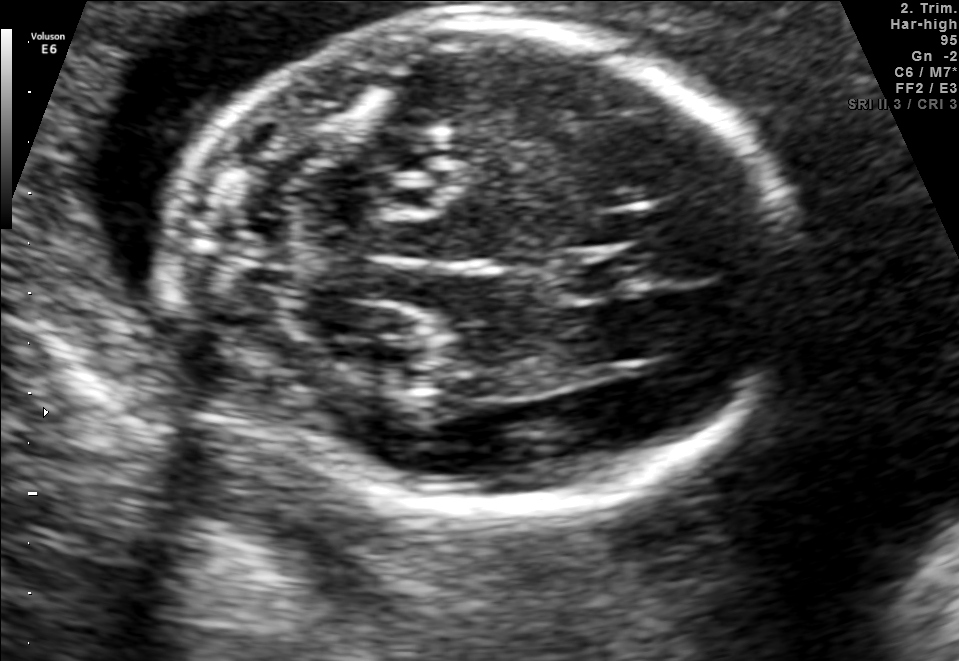
In this fetal brain, trans-cerebellum plane, give the bounding box of the fetal head.

[178,18,785,511]